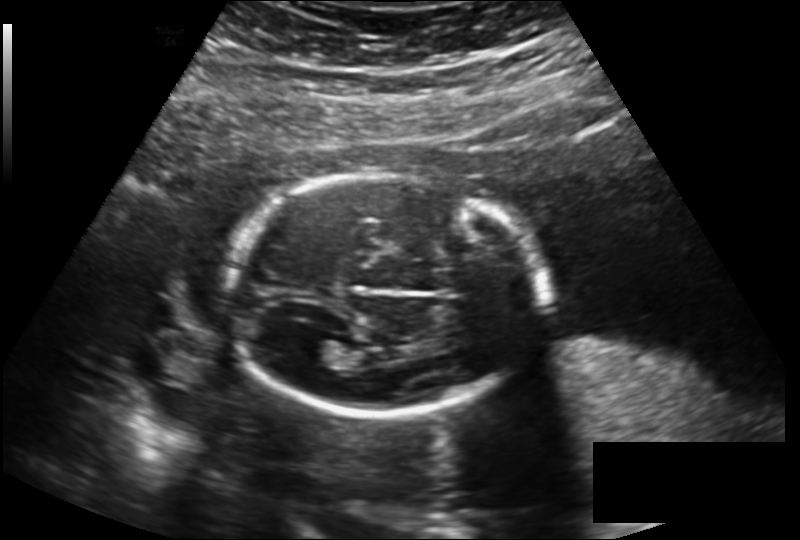
Fetal head ultrasound. Image width: 150.8 mm. Where is the lateral ventricle?

Lateral ventricle bounding box: [295,335,340,367]